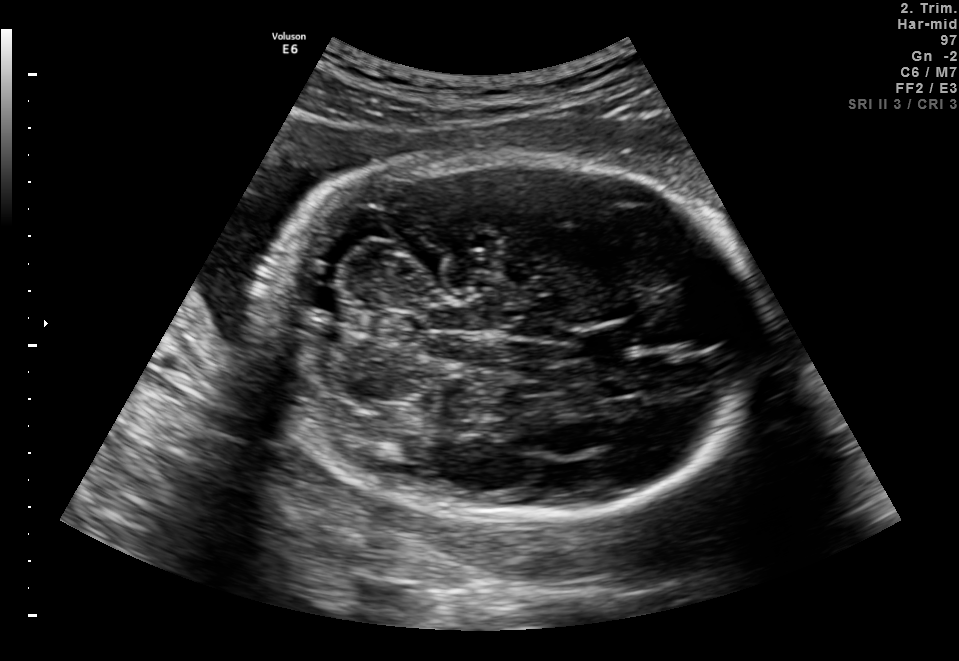
Fetal brain, trans-cerebellum plane. Locate the fetal head.

Head: [265,151,760,526]